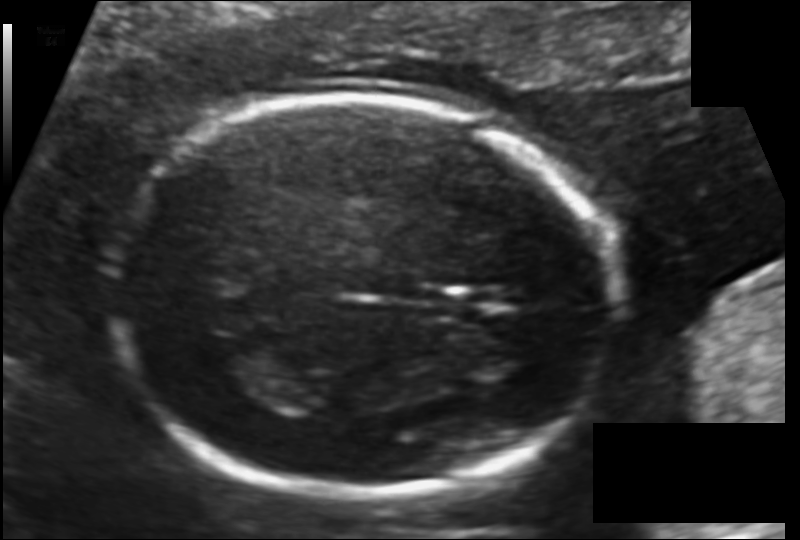
From this fetal ultrasound, estimate the head circumference (image width 92.9 mm).

Head circumference: 171.5 mm.